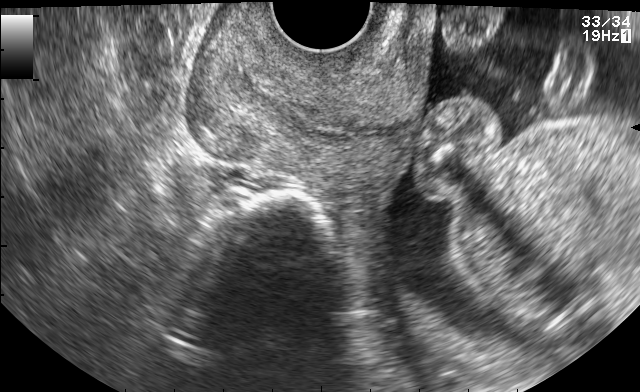
Identify the standard plane in this ultrasound image: fetal abdomen, fetal brain, fetal femur, fetal thorax, maternal cervix, or other. If it's fetal brain and one of the three standard brain planes (trans-thalamic, trans-cerebellum, trans-ventricular), name which.

Maternal cervix